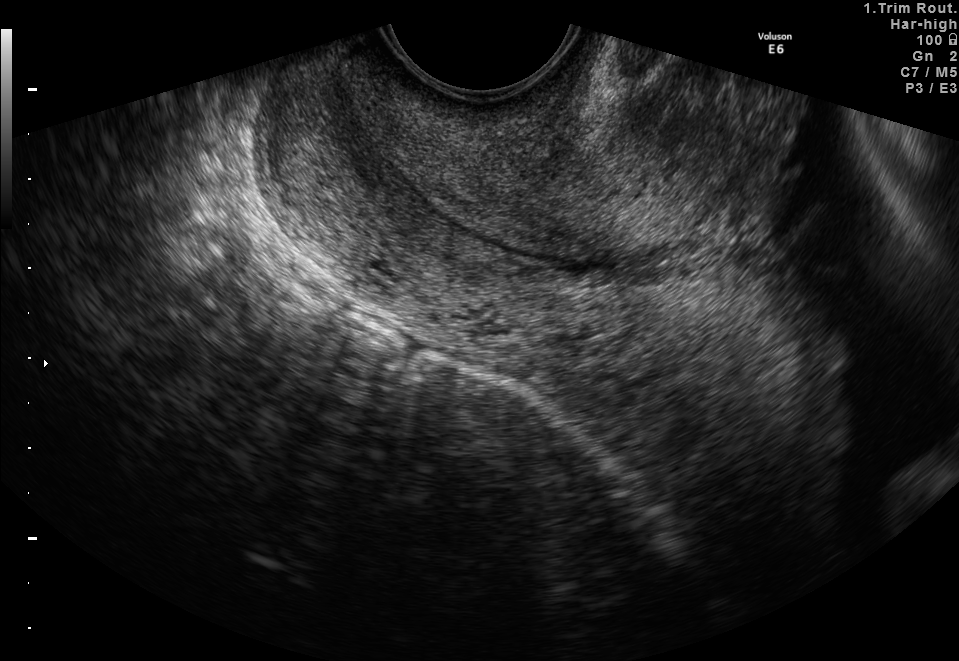
This is a 2D ultrasound frame. Does it show fetal abdomen, fetal brain, fetal femur, fetal thorax, maternal cervix, or other? If it's fetal brain and one of the three standard brain planes (trans-thalamic, trans-cerebellum, trans-ventricular), name which.

Maternal cervix